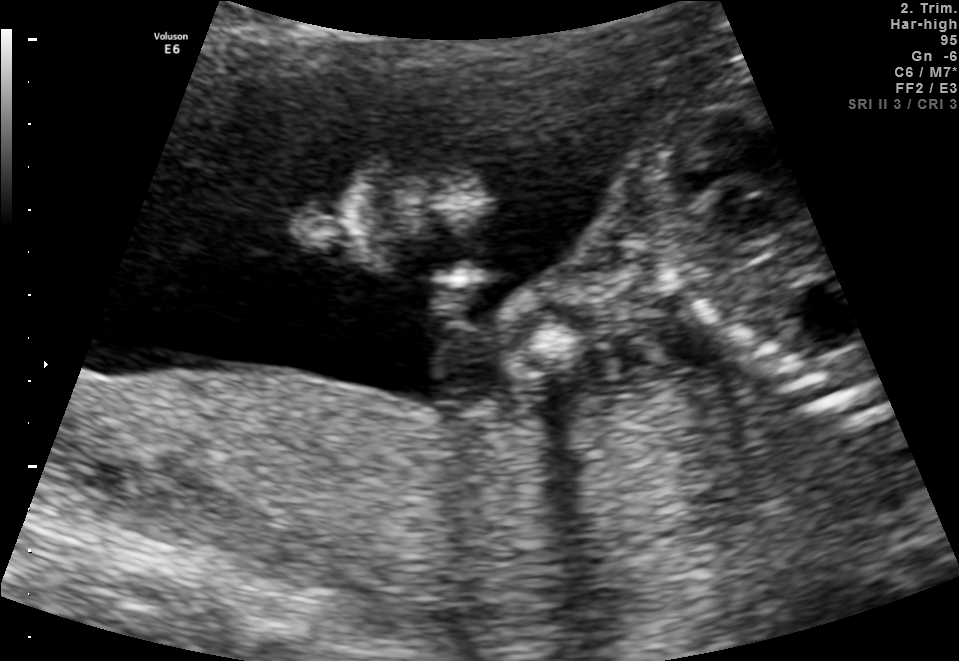
Classify this ultrasound image as one of these — fetal abdomen, fetal brain, fetal femur, fetal thorax, maternal cervix, or other. If it's fetal brain and one of the three standard brain planes (trans-thalamic, trans-cerebellum, trans-ventricular), name which.

Other